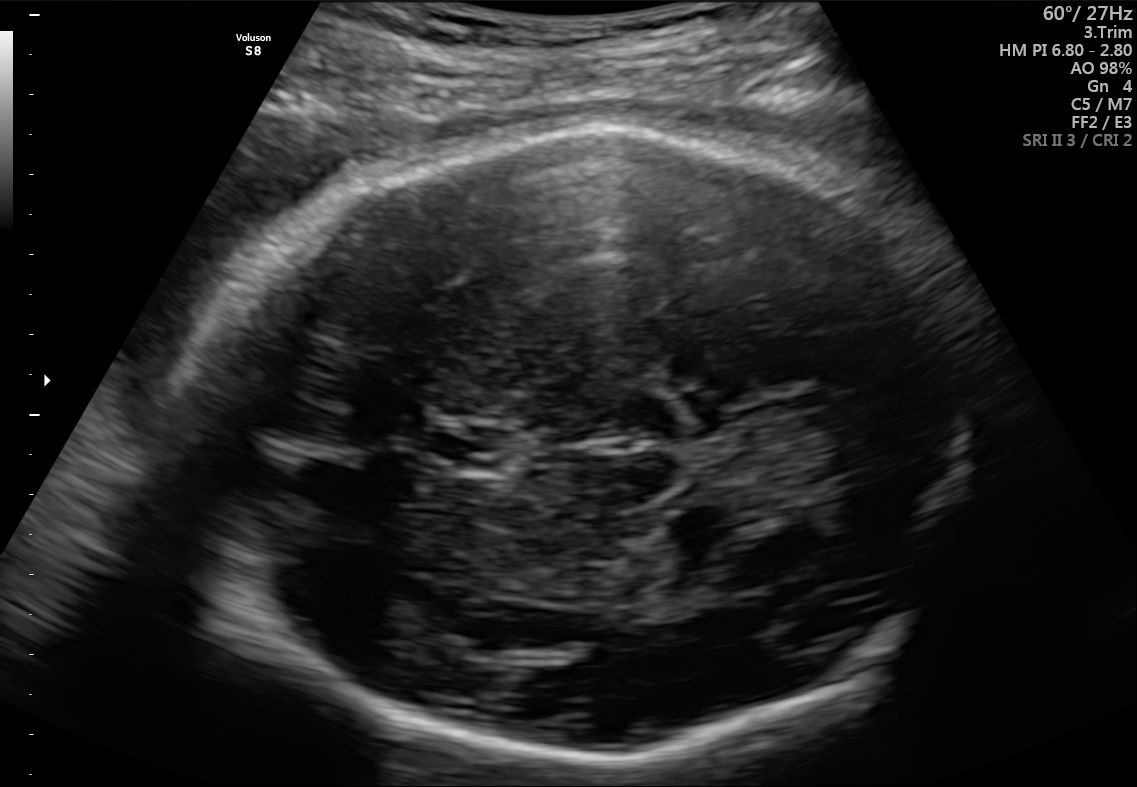
Fetal brain, trans-thalamic plane. Where is the cavum septum pellucidum?

CSP bounding box: [425,422,511,474]